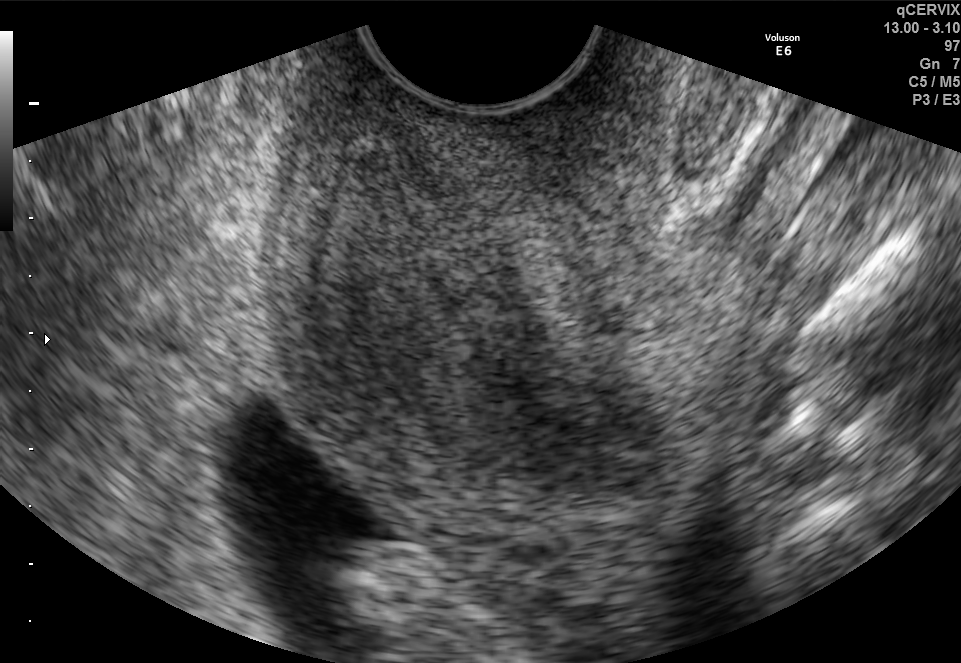
Identify the standard plane in this ultrasound image: fetal abdomen, fetal brain, fetal femur, fetal thorax, maternal cervix, or other. If it's fetal brain and one of the three standard brain planes (trans-thalamic, trans-cerebellum, trans-ventricular), name which.

Maternal cervix